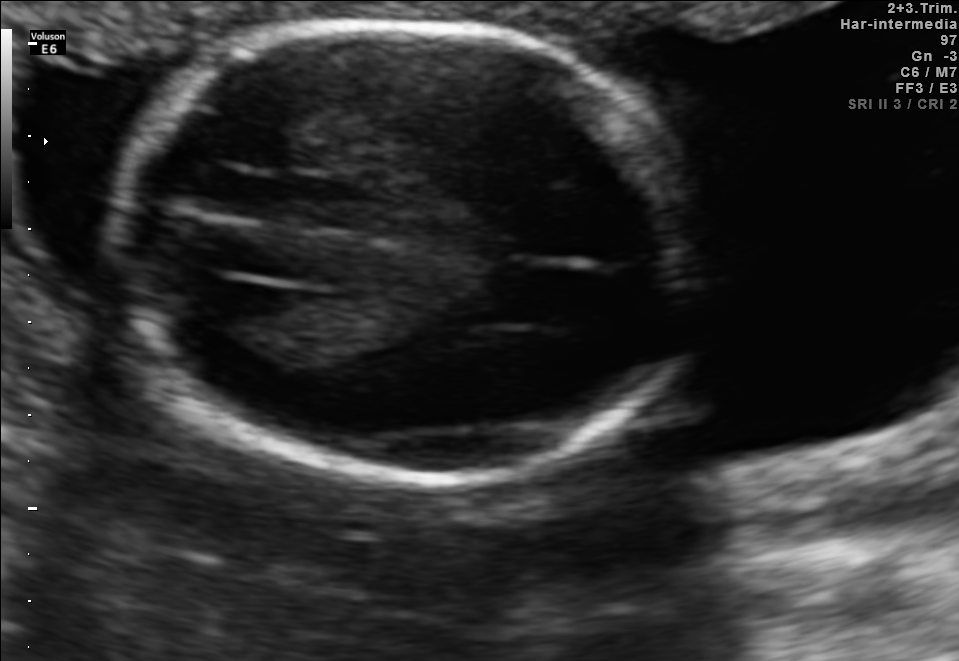
Fetal brain, trans-thalamic plane. Locate the fetal head and, if visible, the cavum septum pellucidum (CSP) and lateral ventricle (LV). Give bounding boxes as [x1,y1,x2,y2].

Head: [113,22,696,483]